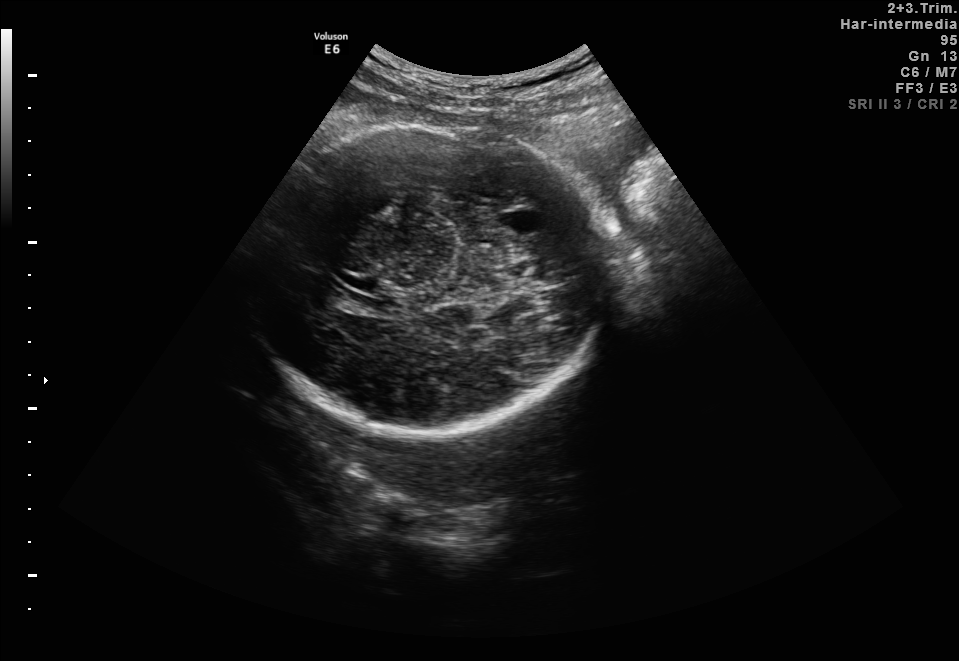
Which standard ultrasound plane is shown: fetal abdomen, fetal brain, fetal femur, fetal thorax, maternal cervix, or other? If it's fetal brain and one of the three standard brain planes (trans-thalamic, trans-cerebellum, trans-ventricular), name which.

Fetal brain (trans-thalamic plane)